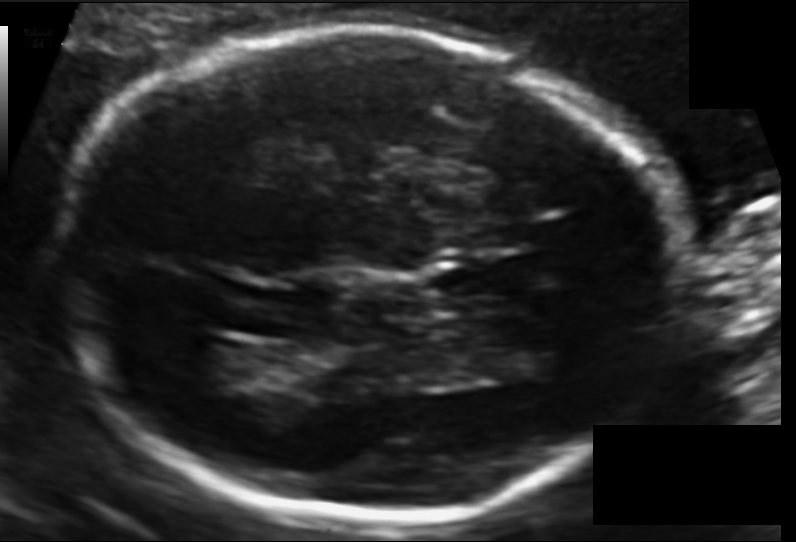
In this fetal head ultrasound, give bounding boxes for the head outline, cavum septum pellucidum (CSP), and lateral ventricle (LV), where visible. Image width: 95.4 mm.

Head: [52,27,684,517]
CSP: [437,265,519,299]
Lateral ventricle: [164,330,251,388]